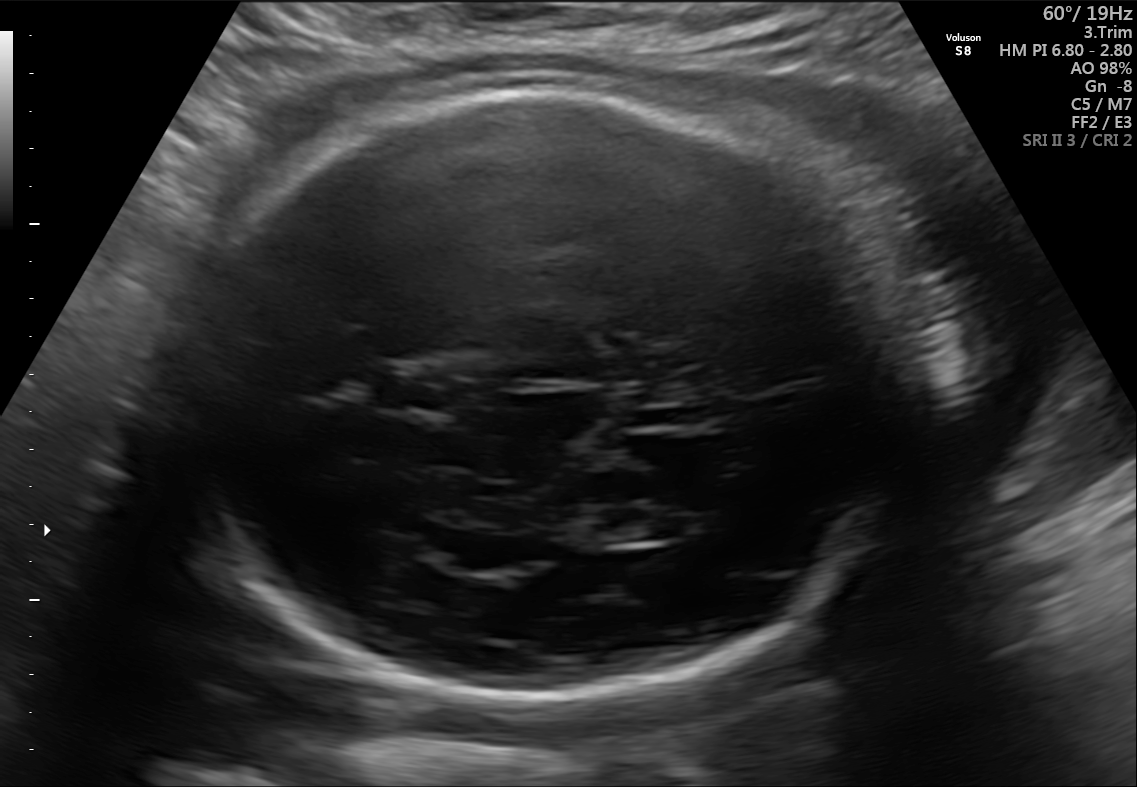
Fetal brain, trans-thalamic plane. Locate the cavum septum pellucidum.

CSP: [377,370,450,410]